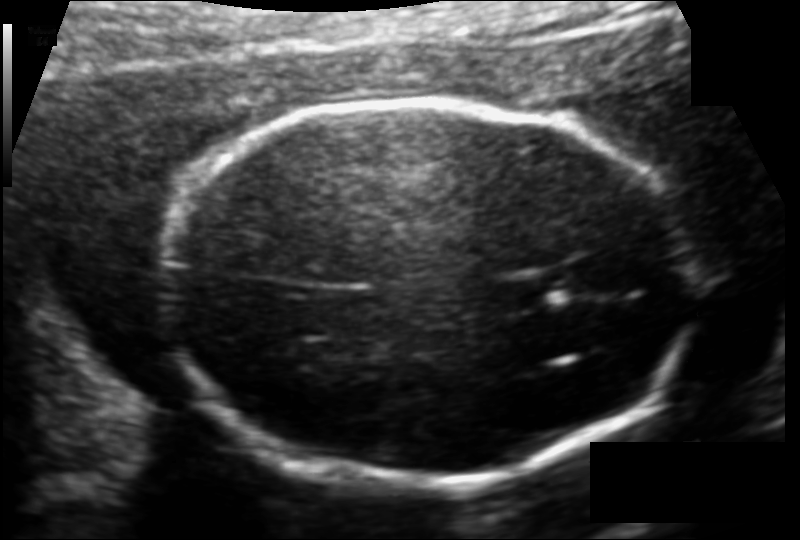
In this fetal head ultrasound, give the bounding box of the fetal head. Image width: 95.0 mm.

[166,101,694,488]